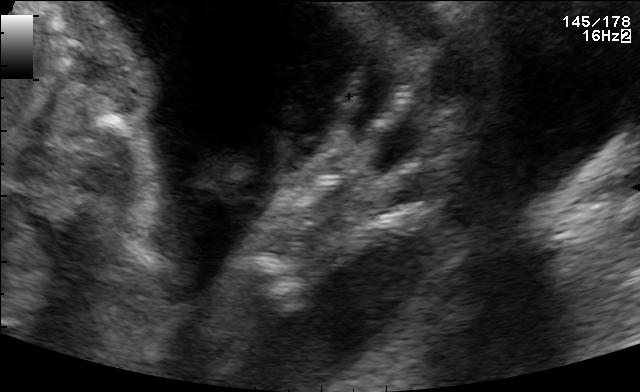
This is a 2D ultrasound frame. Does it show fetal abdomen, fetal brain, fetal femur, fetal thorax, maternal cervix, or other? If it's fetal brain and one of the three standard brain planes (trans-thalamic, trans-cerebellum, trans-ventricular), name which.

Other